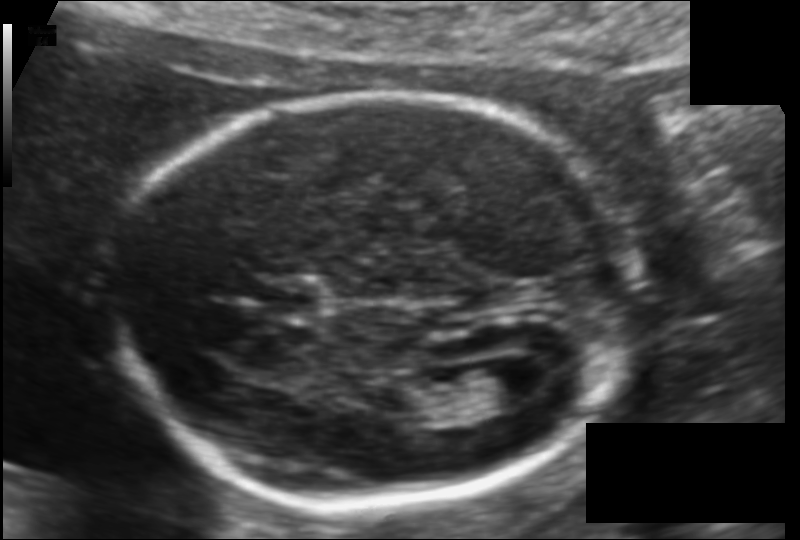
In this fetal head ultrasound, give the bounding box of the cavum septum pellucidum. Image width: 92.0 mm.

[258,283,320,315]